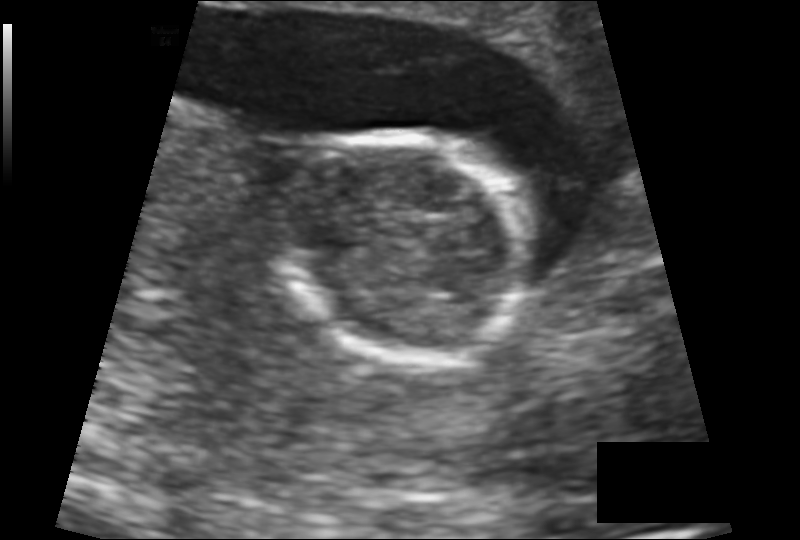
From this fetal ultrasound, estimate the head circumference (image width 109.7 mm).

Head circumference: 105.5 mm.